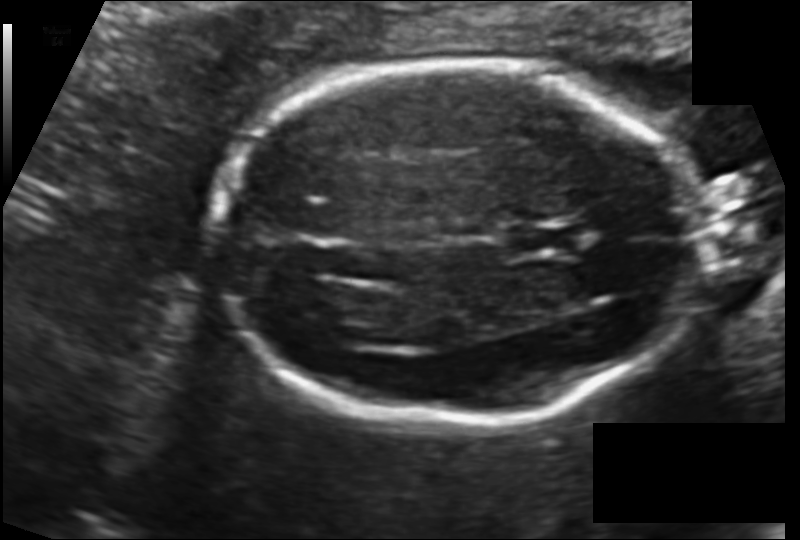
Fetal head ultrasound. Image width: 98.3 mm. Locate the cavum septum pellucidum.

CSP: [505,221,579,260]